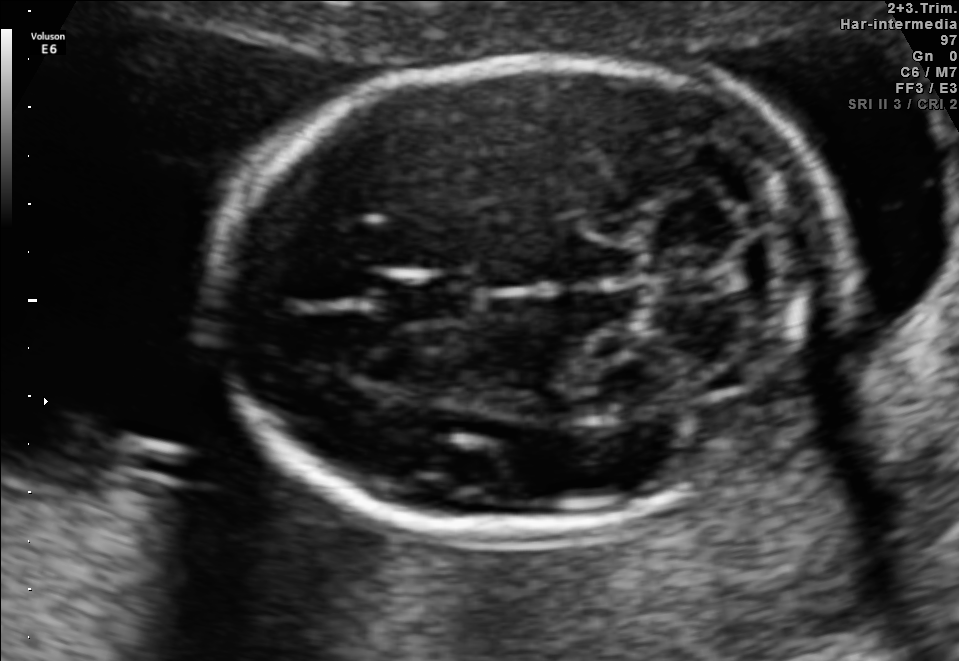
In this fetal brain, trans-cerebellum plane, give bounding boxes for the head outline, cavum septum pellucidum (CSP), and lateral ventricle (LV), where visible.

Head: [204,57,845,526]
CSP: [377,269,483,327]